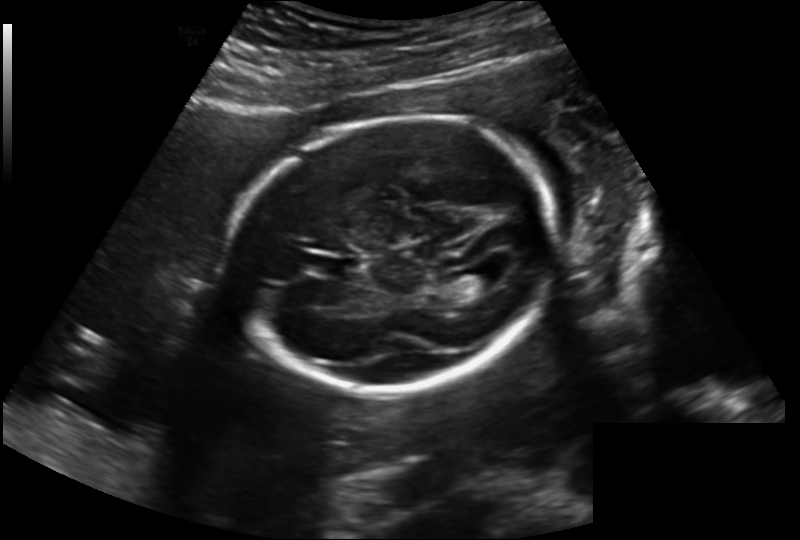
Fetal head ultrasound. Image width: 161.6 mm. Where is the fetal head?

Head bounding box: [226,117,557,392]